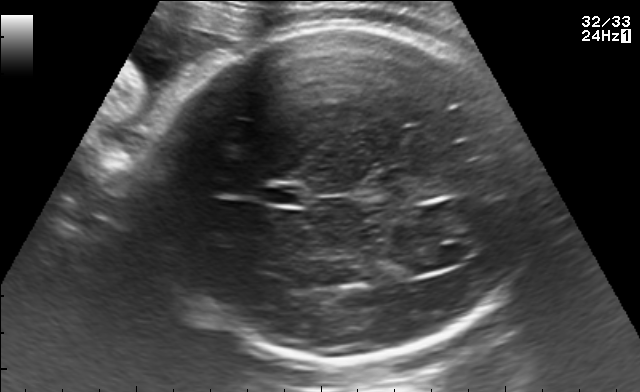
Fetal brain, trans-ventricular plane. Locate the lateral ventricle.

Lateral ventricle: [408,245,459,276]